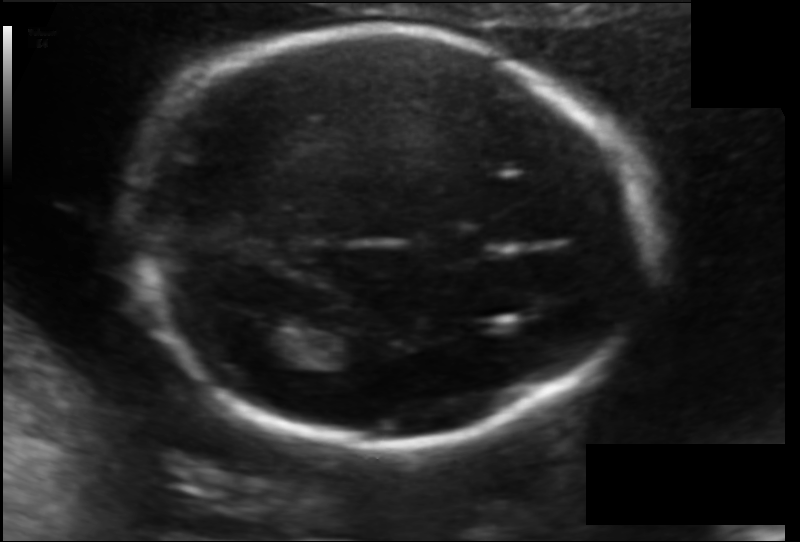
Fetal head ultrasound. Image width: 91.4 mm. Where is the fetal head?

Head bounding box: [141,33,654,450]